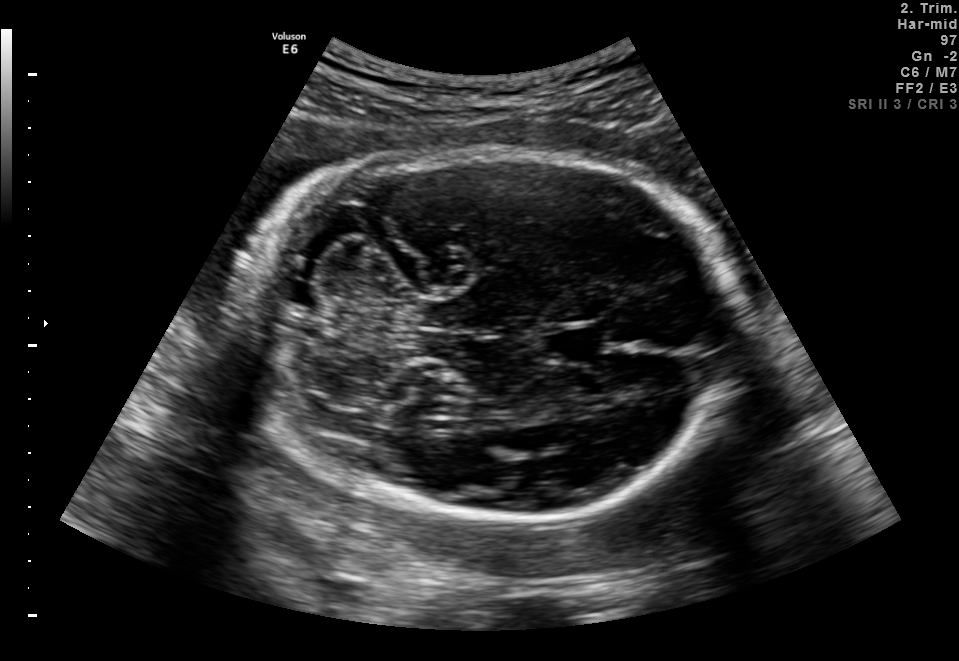
In this fetal brain, trans-cerebellum plane, give the bounding box of the cavum septum pellucidum.

[542,322,610,367]